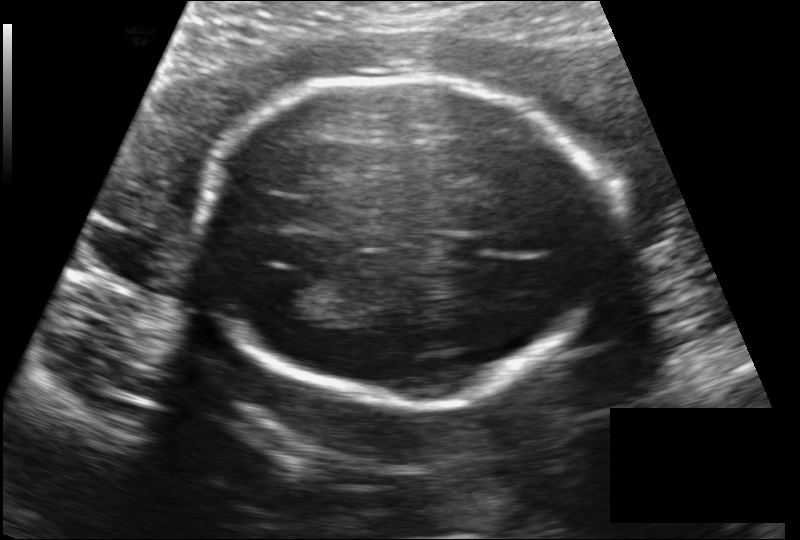
Fetal head ultrasound. Image width: 119.2 mm. Locate the cavum septum pellucidum.

CSP: [444,235,488,264]